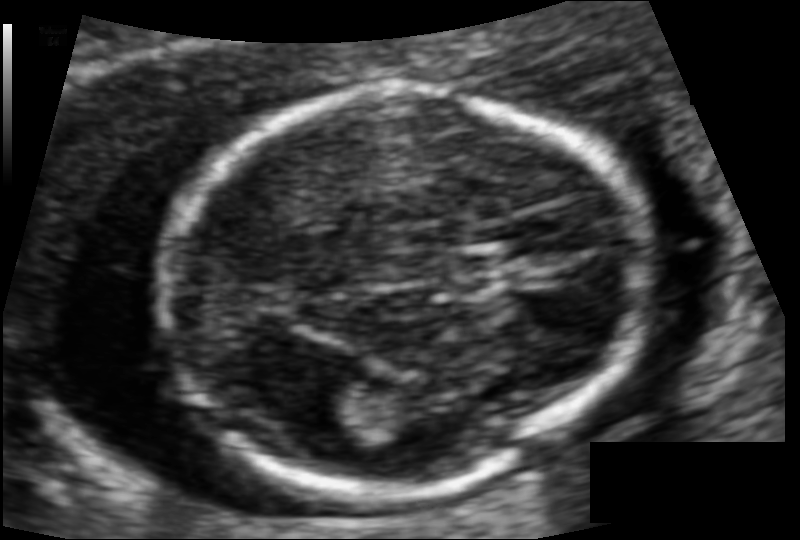
Estimate the fetal head circumference from this 2D ultrasound.

Head circumference: 121.5 mm (image width 66.5 mm).